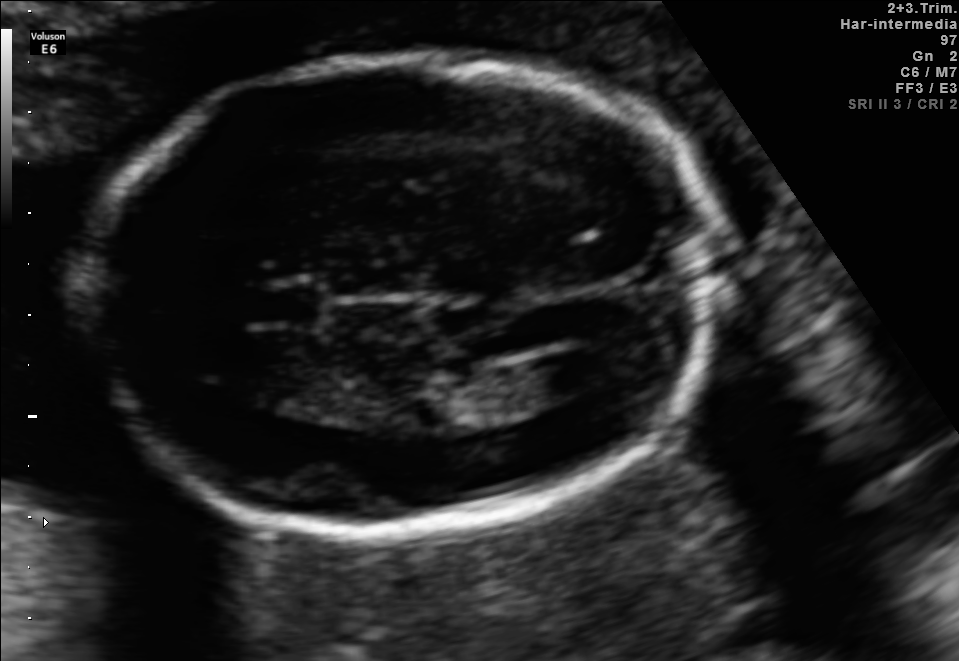
Identify the standard plane in this ultrasound image: fetal abdomen, fetal brain, fetal femur, fetal thorax, maternal cervix, or other. If it's fetal brain and one of the three standard brain planes (trans-thalamic, trans-cerebellum, trans-ventricular), name which.

Fetal brain (trans-ventricular plane)